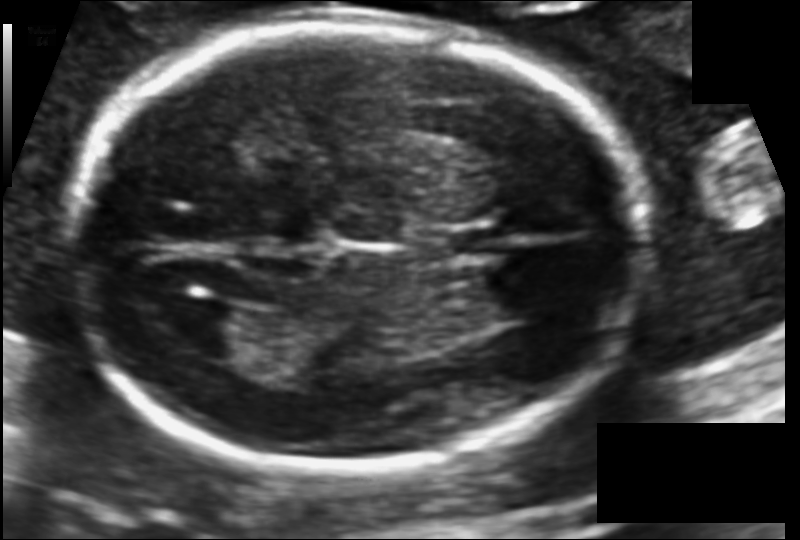
Fetal head ultrasound. Image width: 90.1 mm. Where is the cavum septum pellucidum?

CSP bounding box: [434,221,500,262]